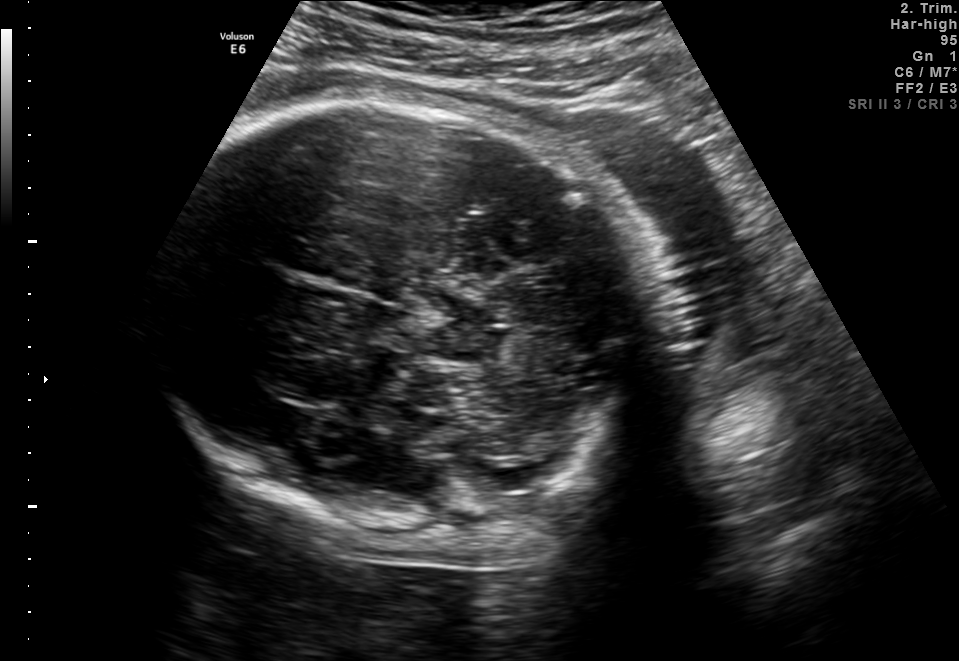
Which standard ultrasound plane is shown: fetal abdomen, fetal brain, fetal femur, fetal thorax, maternal cervix, or other? If it's fetal brain and one of the three standard brain planes (trans-thalamic, trans-cerebellum, trans-ventricular), name which.

Fetal brain (trans-thalamic plane)